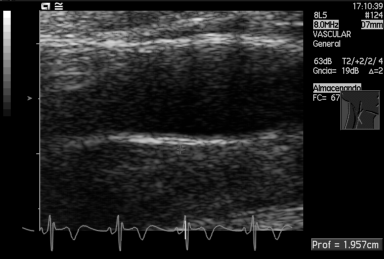
Identify the standard plane in this ultrasound image: fetal abdomen, fetal brain, fetal femur, fetal thorax, maternal cervix, or other. If it's fetal brain and one of the three standard brain planes (trans-thalamic, trans-cerebellum, trans-ventricular), name which.

Other